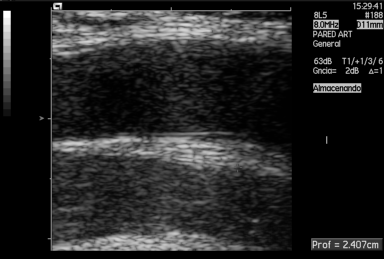
Classify this ultrasound image as one of these — fetal abdomen, fetal brain, fetal femur, fetal thorax, maternal cervix, or other. If it's fetal brain and one of the three standard brain planes (trans-thalamic, trans-cerebellum, trans-ventricular), name which.

Other